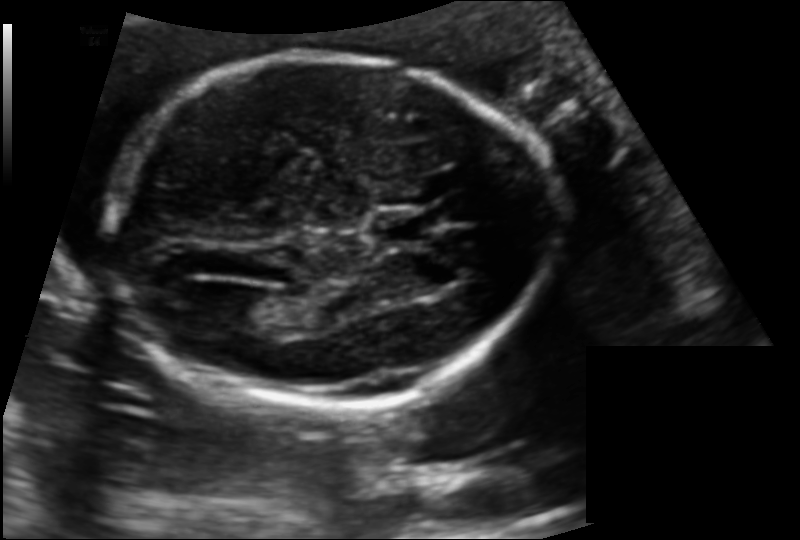
Fetal head ultrasound. Image width: 105.8 mm. Locate the fetal head.

Head: [106,56,551,404]